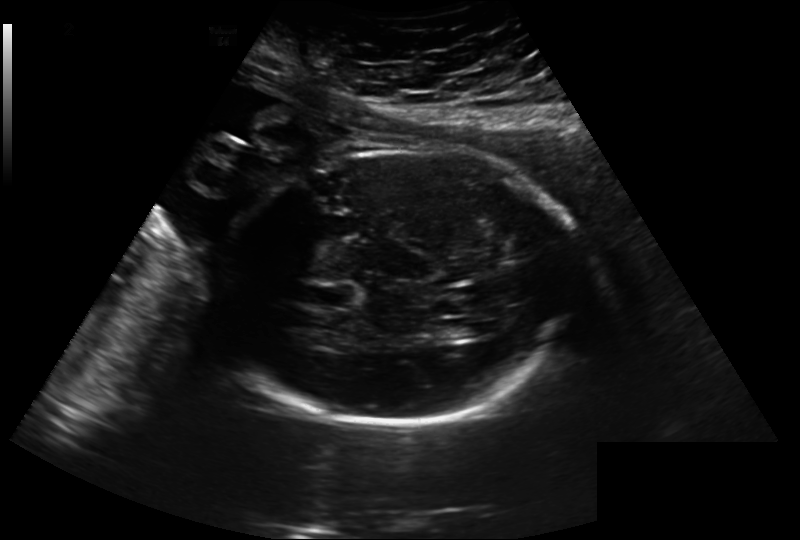
Fetal head ultrasound. Image width: 208.3 mm. Give [x1,y1,x2,y2] bounding boxes for each visible structure among: fetal head, CSP, LV.

Head: [215,150,576,423]
CSP: [309,284,356,310]
Lateral ventricle: [437,317,476,340]